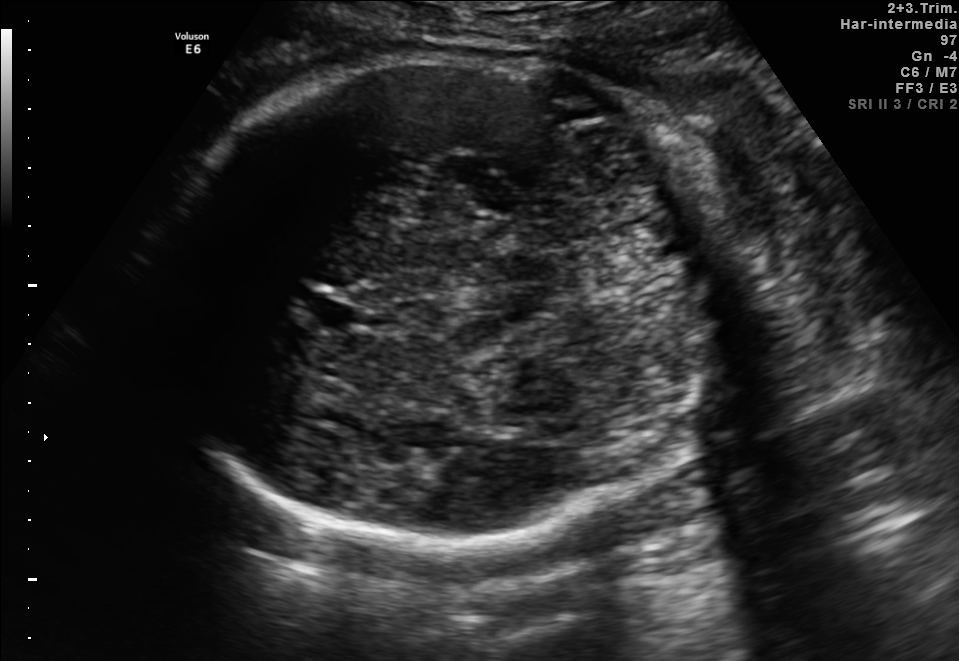
Fetal brain, trans-thalamic plane. Locate the cavum septum pellucidum.

CSP: [308,294,359,335]